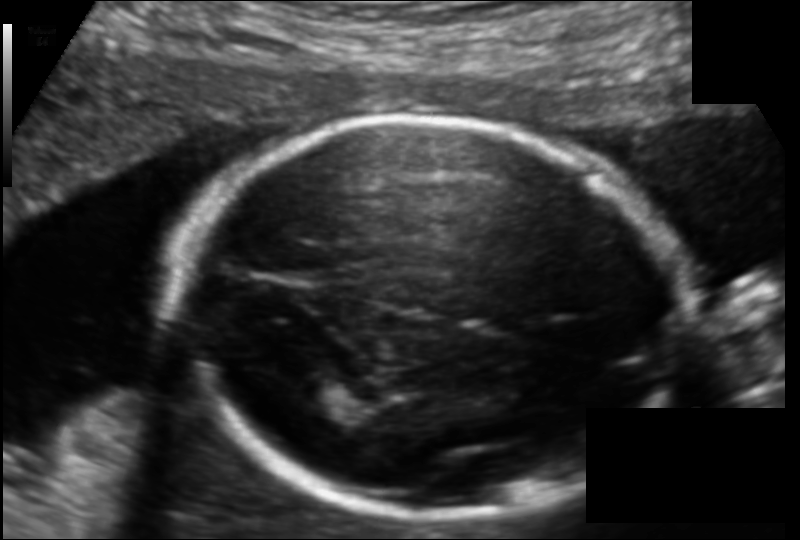
Estimate the fetal head circumference from this 2D ultrasound.

Head circumference: 172.9 mm (image width 96.3 mm).